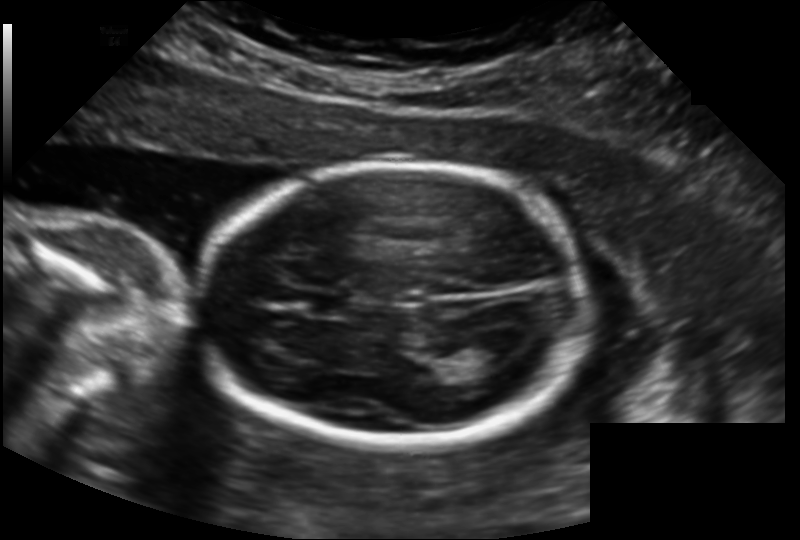
Fetal head ultrasound. Image width: 126.2 mm. Give [x1,y1,x2,y2] bounding boxes for each visible structure among: fetal head, CSP, LV.

Head: [200,163,590,448]
CSP: [310,291,355,319]
Lateral ventricle: [459,328,521,375]